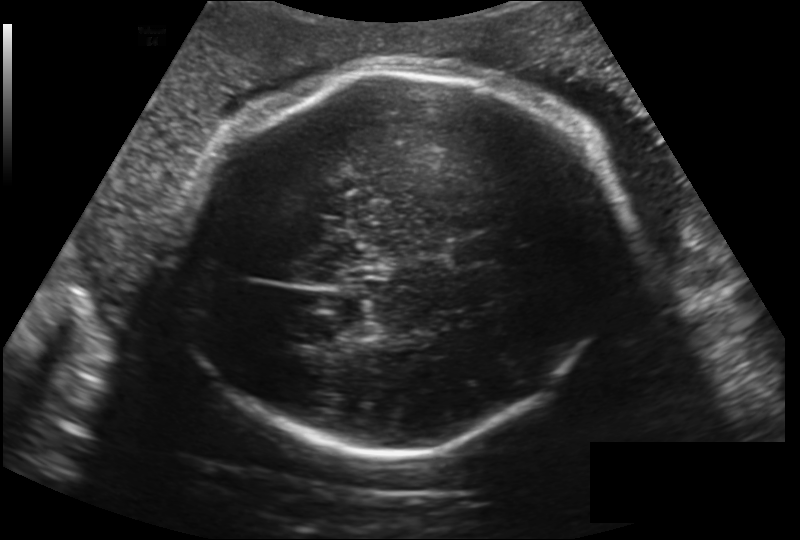
In this fetal head ultrasound, give the bounding box of the fetal head. Image width: 179.4 mm.

[179,62,616,455]